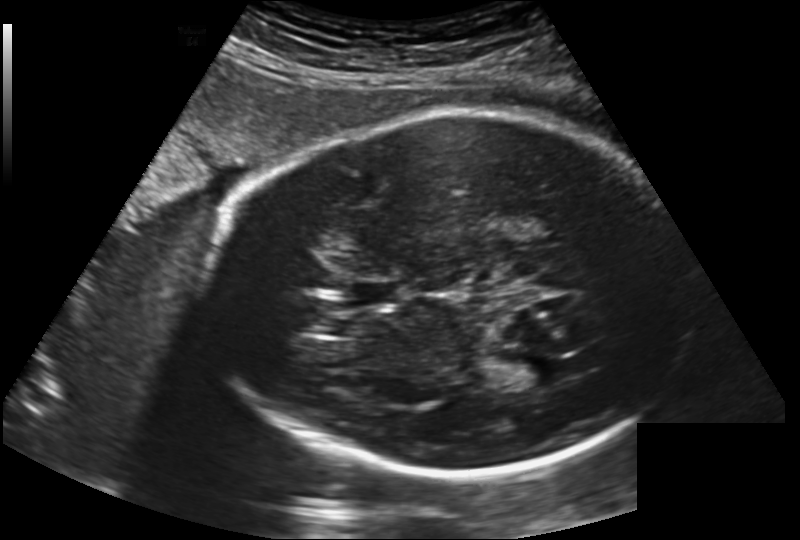
In this fetal head ultrasound, give the bounding box of the lateral ventricle. Image width: 161.7 mm.

[503,355,559,391]